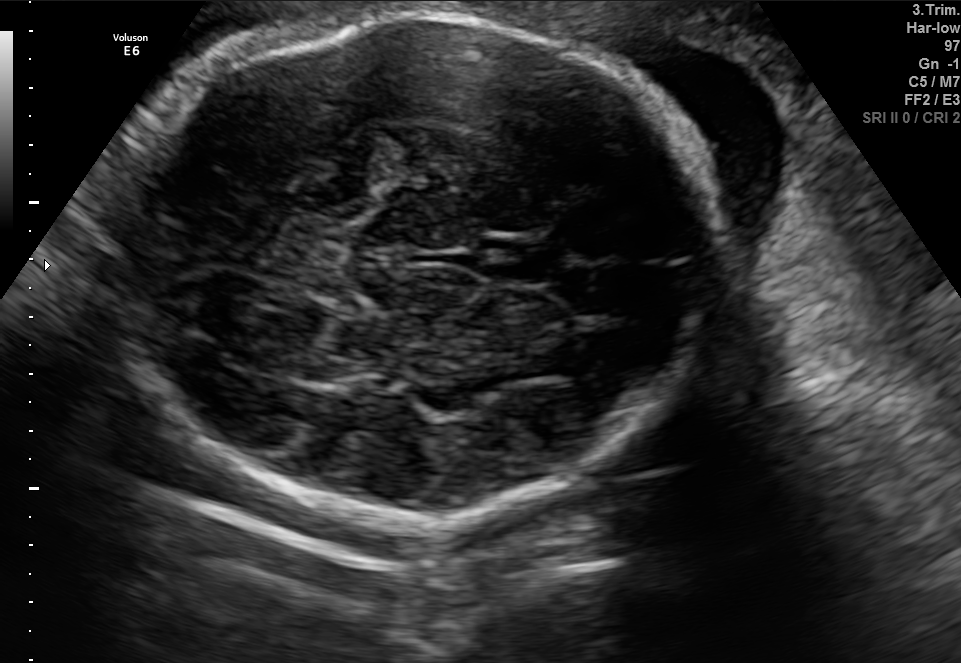
Fetal brain, trans-thalamic plane. Give [x1,y1,x2,y2] bounding boxes for each visible structure among: fetal head, CSP, LV.

Head: [124,11,725,532]
CSP: [481,240,548,281]